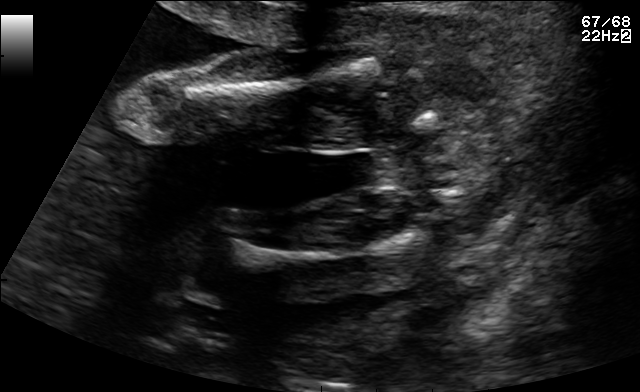
Identify the standard plane in this ultrasound image: fetal abdomen, fetal brain, fetal femur, fetal thorax, maternal cervix, or other. If it's fetal brain and one of the three standard brain planes (trans-thalamic, trans-cerebellum, trans-ventricular), name which.

Fetal femur